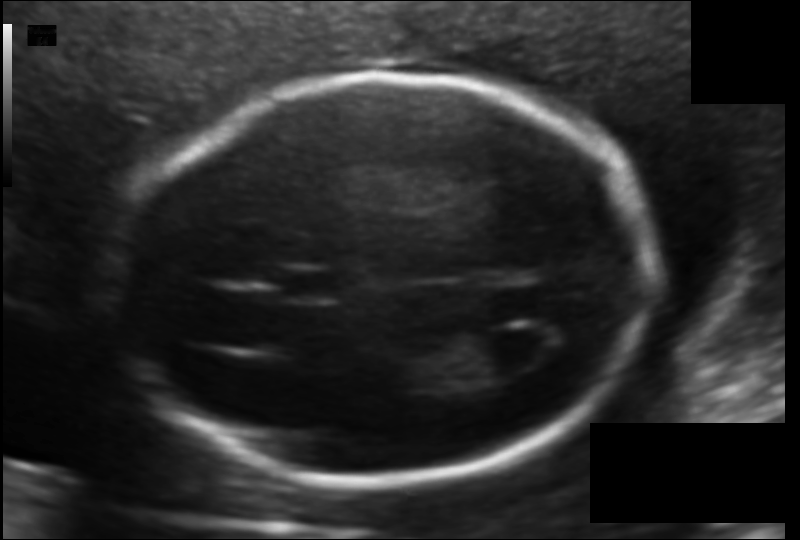
Fetal head ultrasound. Image width: 93.0 mm. Where is the fetal head?

Head bounding box: [124,76,651,484]